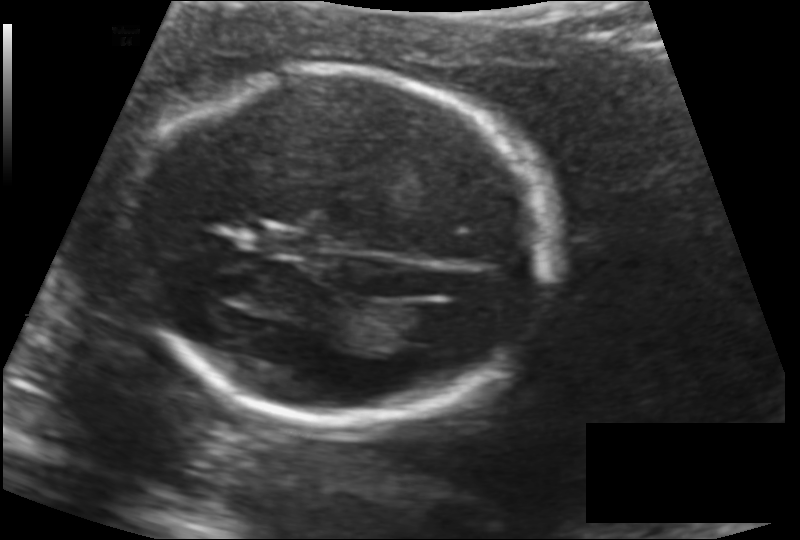
Fetal head ultrasound. Image width: 105.6 mm. Locate the fetal head.

Head: [136,67,546,429]